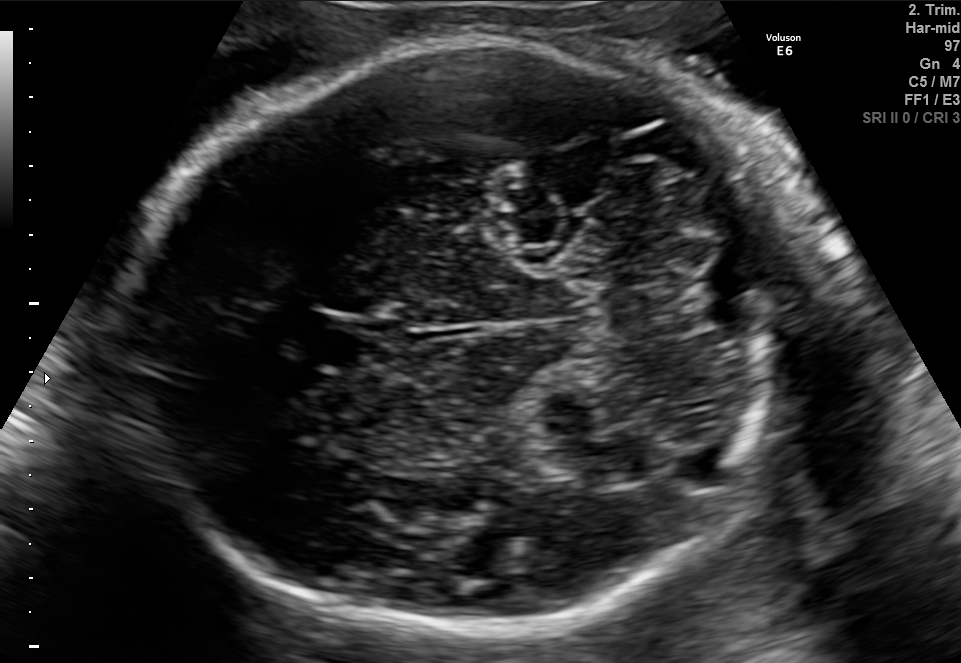
In this fetal brain, trans-cerebellum plane, give the bounding box of the cavum septum pellucidum.

[292,307,385,381]